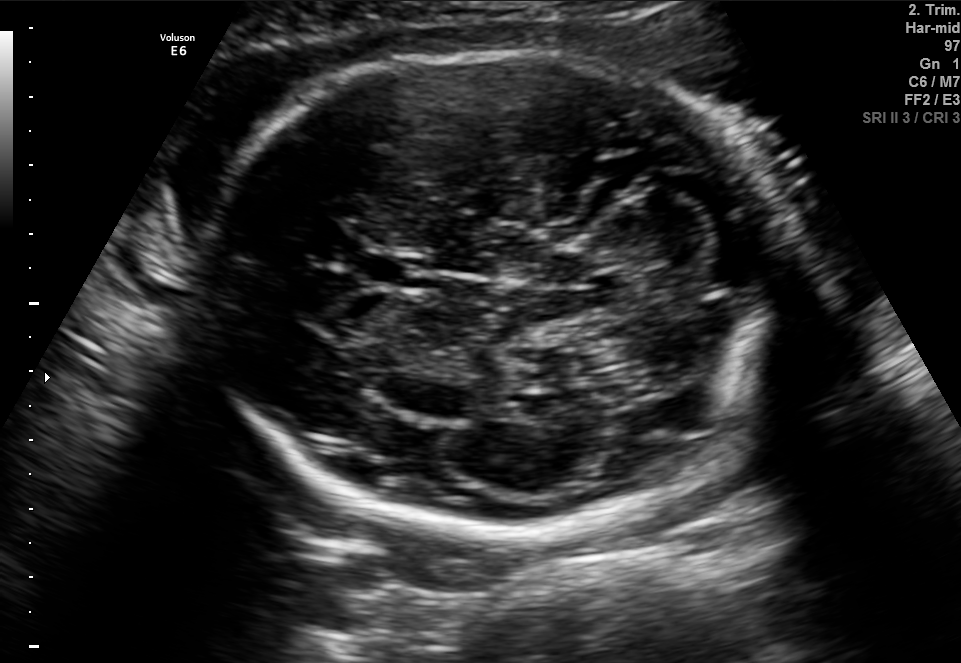
Fetal brain, trans-cerebellum plane. Give [x1,y1,x2,y2] bounding boxes for each visible structure among: fetal head, CSP, LV.

Head: [207,53,786,530]
CSP: [360,249,428,290]